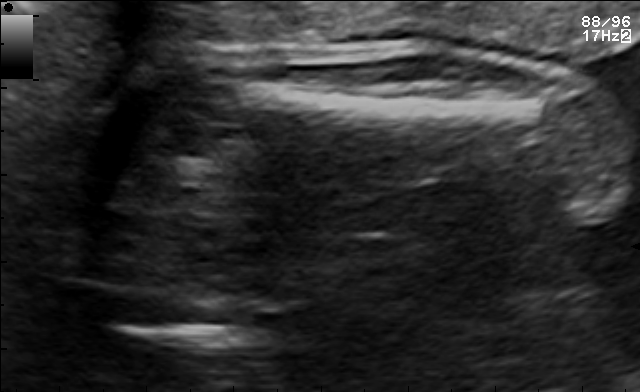
Identify the standard plane in this ultrasound image: fetal abdomen, fetal brain, fetal femur, fetal thorax, maternal cervix, or other. If it's fetal brain and one of the three standard brain planes (trans-thalamic, trans-cerebellum, trans-ventricular), name which.

Fetal femur